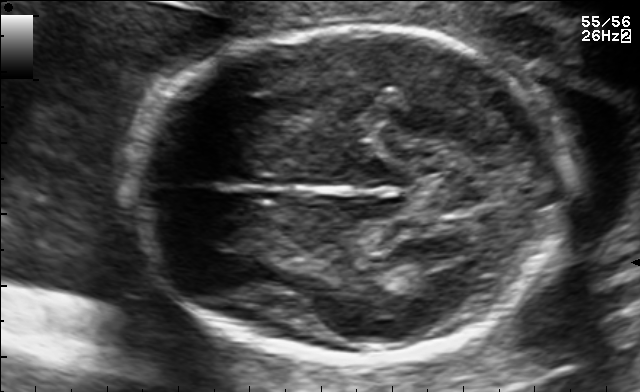
Fetal brain, trans-thalamic plane. Where is the fetal head?

Head bounding box: [127,26,572,359]